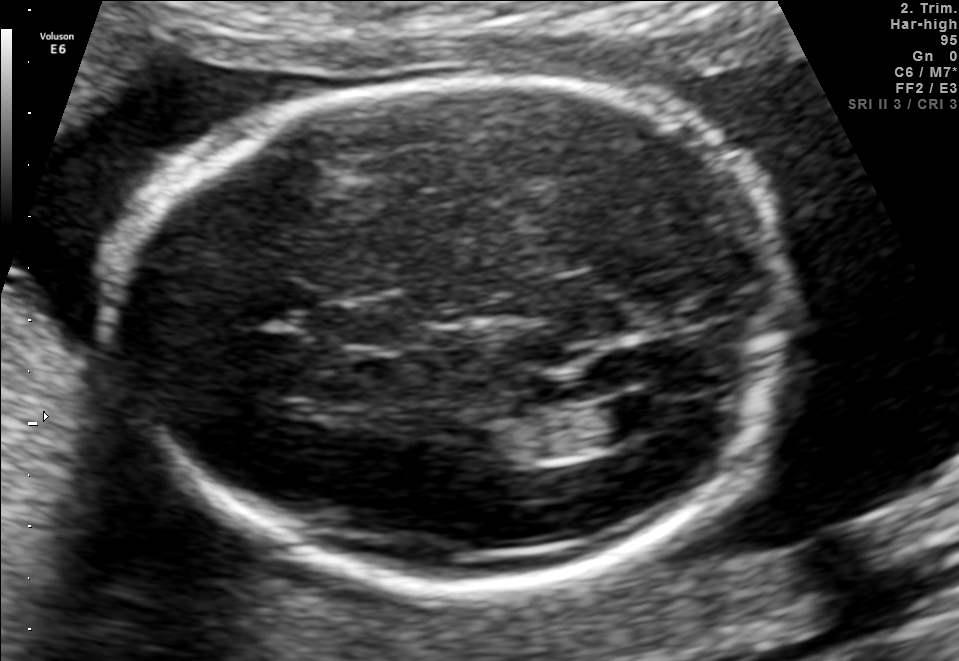
Fetal brain, trans-ventricular plane. Where is the lateral ventricle?

Lateral ventricle bounding box: [592,380,680,448]